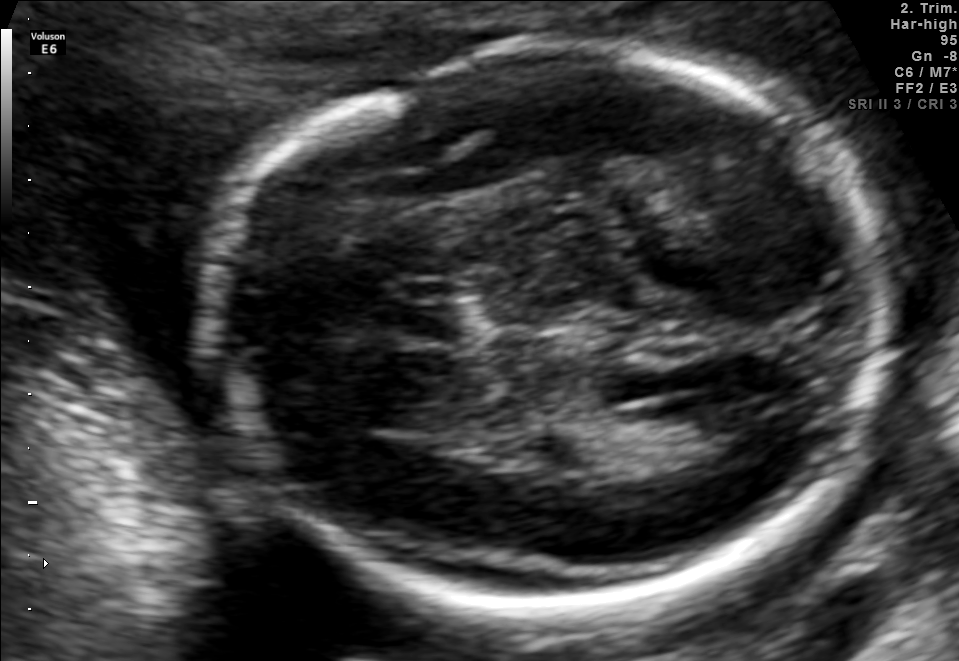
In this fetal brain, trans-ventricular plane, give the bounding box of the fetal head.

[194,37,909,610]